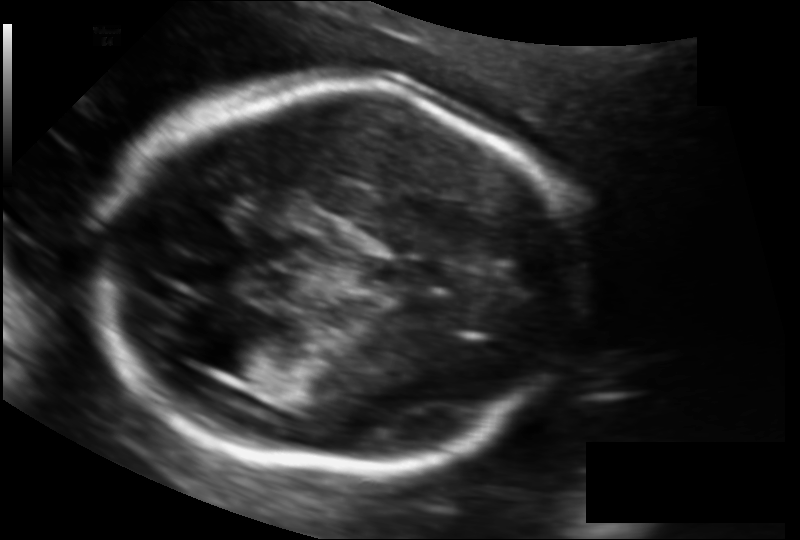
From this fetal ultrasound, estimate the head circumference (image width 96.6 mm).

Head circumference: 169.3 mm.